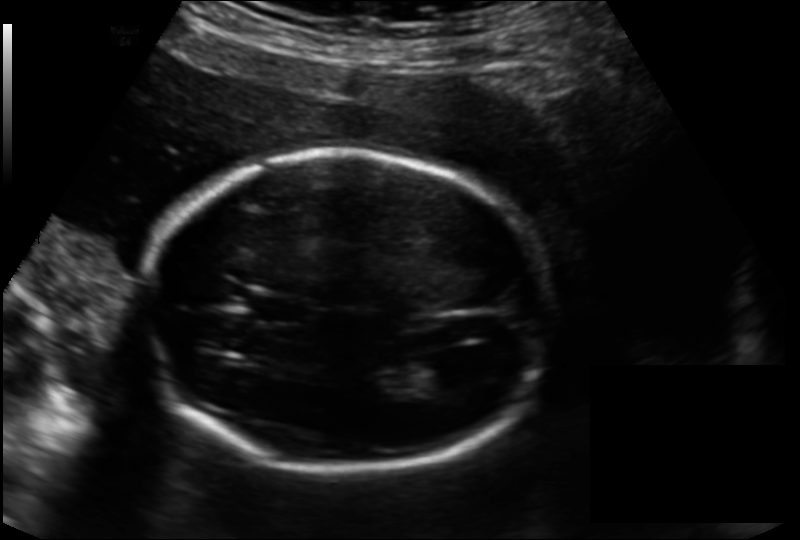
In this fetal head ultrasound, give the bounding box of the lateral ventricle. Image width: 133.1 mm.

[395,353,462,398]